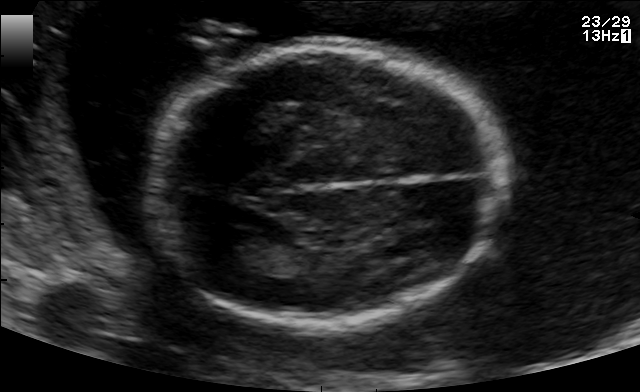
Fetal brain, trans-thalamic plane. Locate the fetal head and, if visible, the cavum septum pellucidum (CSP) and lateral ventricle (LV). Give bounding boxes as [x1,y1,x2,y2].

Head: [149,44,509,326]
Lateral ventricle: [213,222,282,273]